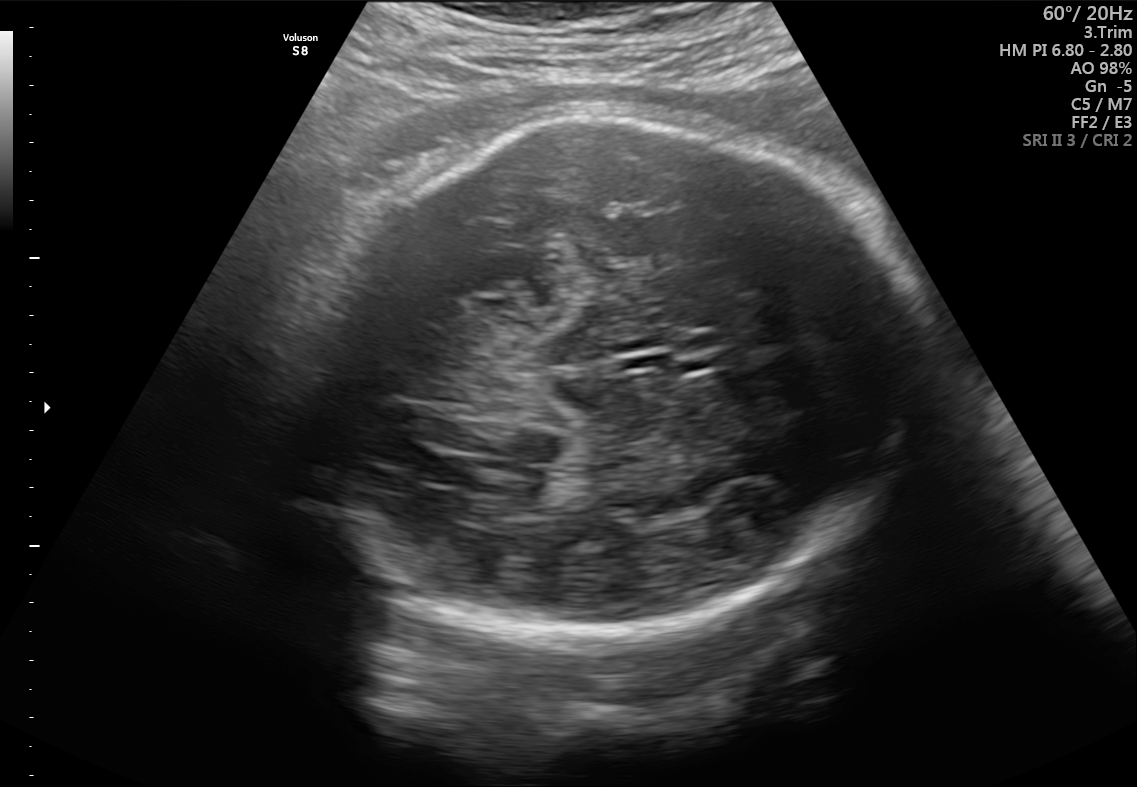
Fetal brain, trans-thalamic plane. Where is the fetal head?

Head bounding box: [292,110,931,639]